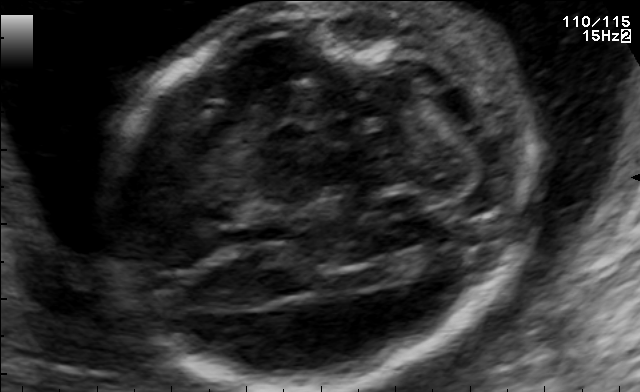
In this fetal brain, trans-cerebellum plane, give the bounding box of the fetal head.

[105,4,521,391]